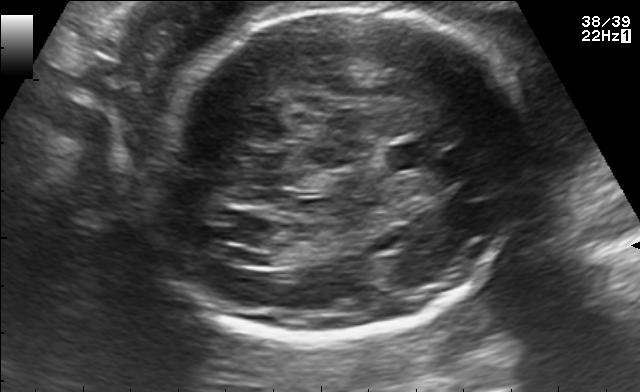
Fetal brain, trans-ventricular plane. Where is the fetal head?

Head bounding box: [140,4,532,343]